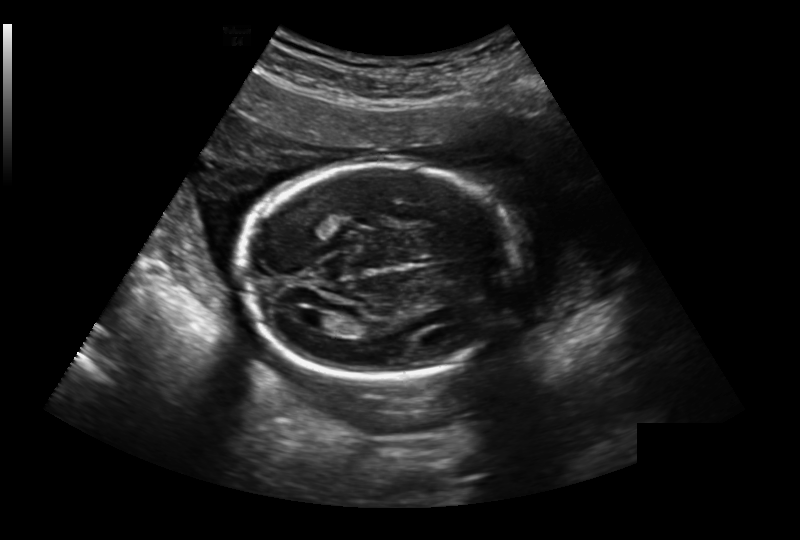
Fetal head ultrasound. Image width: 188.5 mm. Locate the fetal head.

Head: [240,163,520,378]